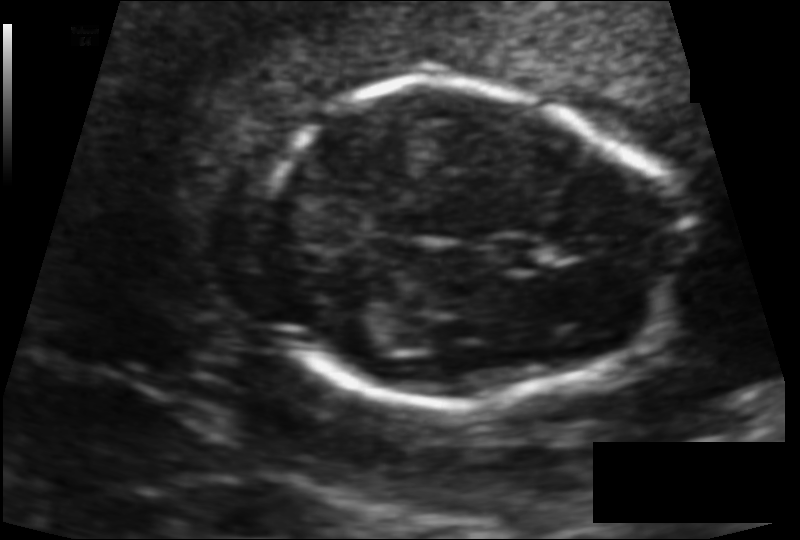
In this fetal head ultrasound, give bounding boxes for the head outline, cavum septum pellucidum (CSP), and lateral ventricle (LV), where visible. Image width: 80.4 mm.

Head: [254,84,682,407]
CSP: [492,240,543,270]
Lateral ventricle: [331,313,392,351]